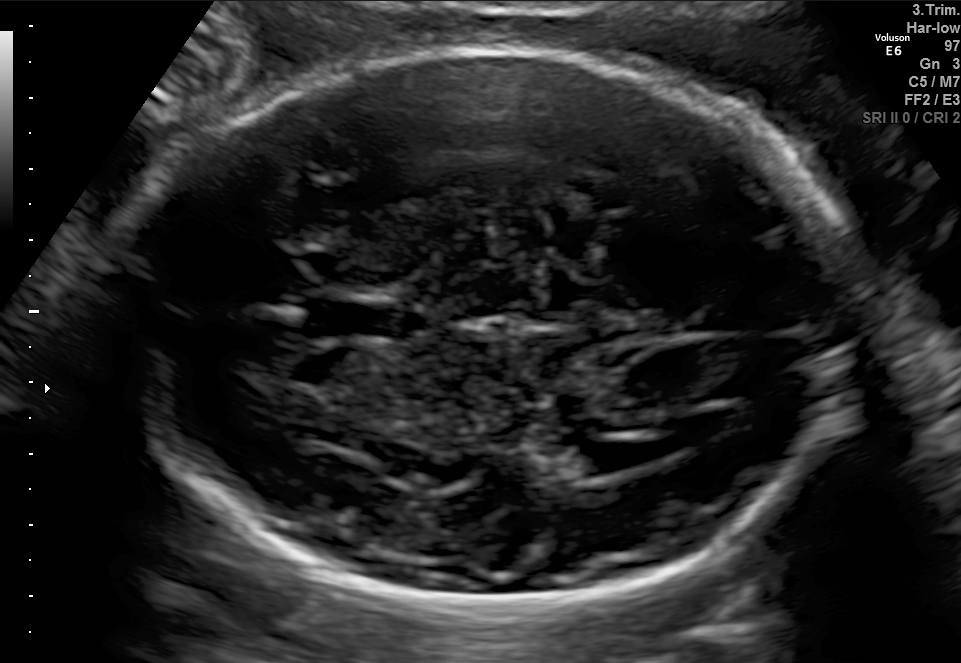
In this fetal brain, trans-ventricular plane, give the bounding box of the lateral ventricle.

[573,434,660,481]